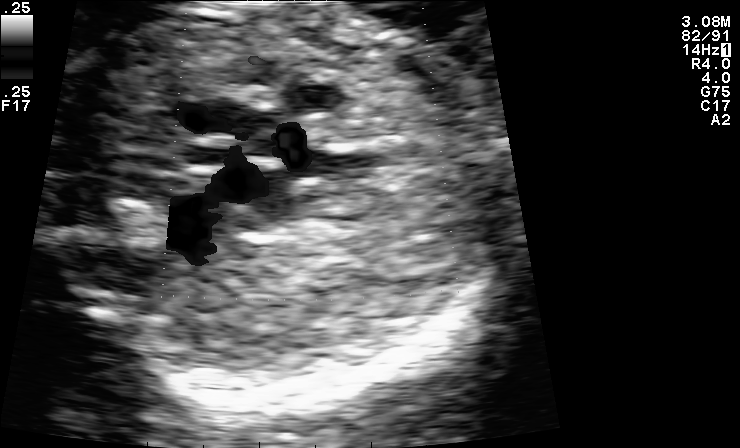
Identify the standard plane in this ultrasound image: fetal abdomen, fetal brain, fetal femur, fetal thorax, maternal cervix, or other. If it's fetal brain and one of the three standard brain planes (trans-thalamic, trans-cerebellum, trans-ventricular), name which.

Other